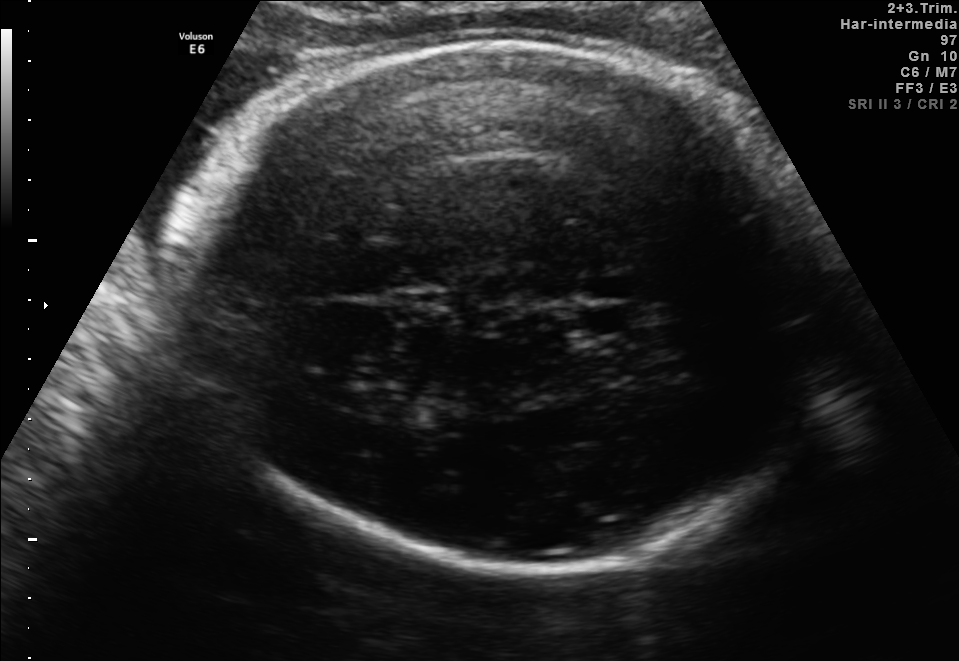
Fetal brain, trans-thalamic plane. Where is the fetal head?

Head bounding box: [197,38,836,569]